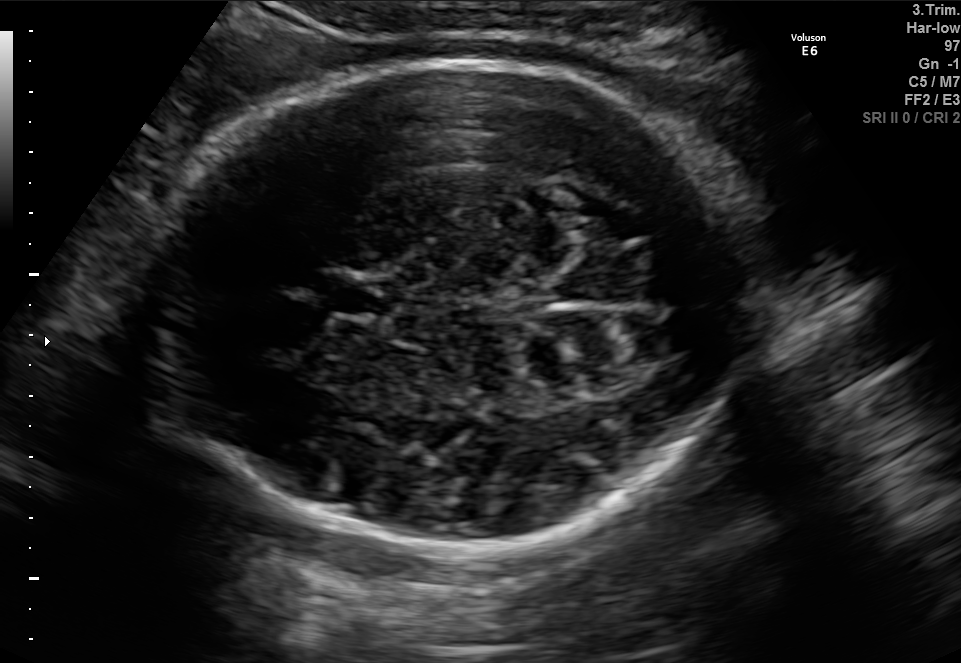
Fetal brain, trans-thalamic plane. Where is the fetal head?

Head bounding box: [140,56,769,551]